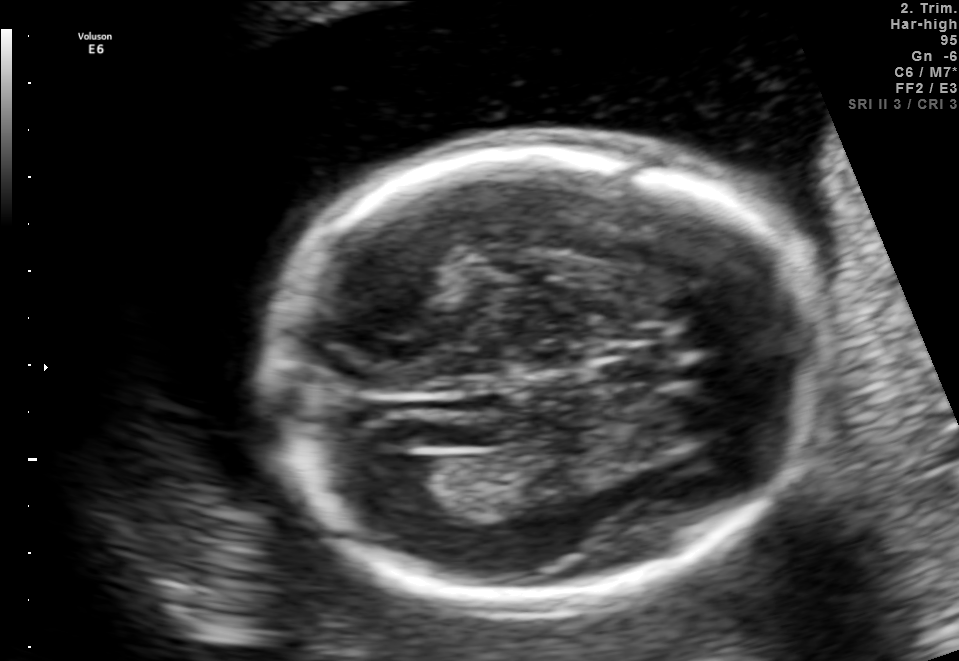
In this fetal brain, trans-ventricular plane, give the bounding box of the lateral ventricle.

[374,457,445,511]